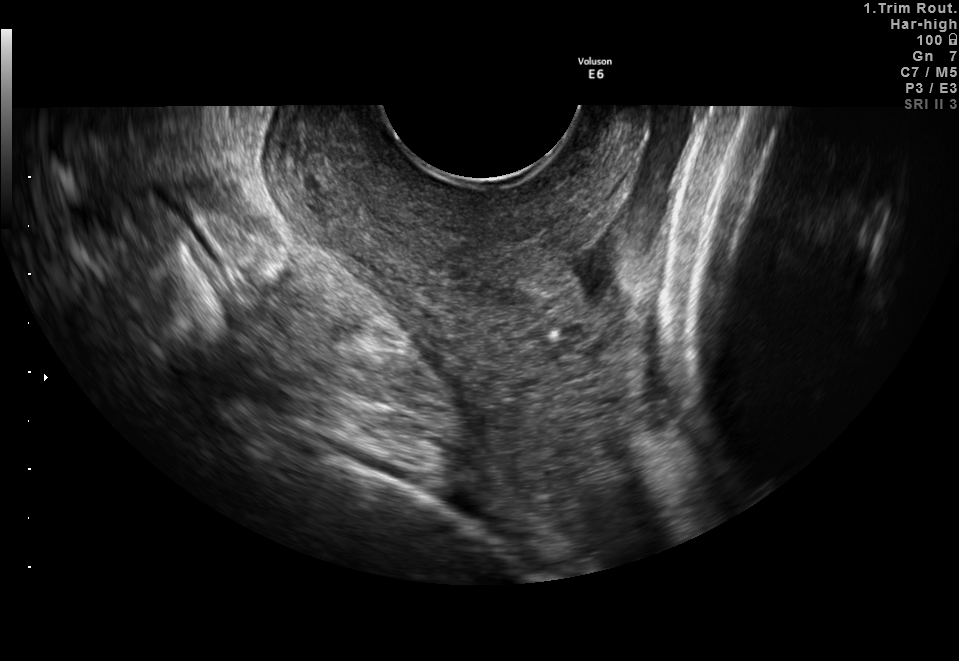
Identify the standard plane in this ultrasound image: fetal abdomen, fetal brain, fetal femur, fetal thorax, maternal cervix, or other. If it's fetal brain and one of the three standard brain planes (trans-thalamic, trans-cerebellum, trans-ventricular), name which.

Maternal cervix